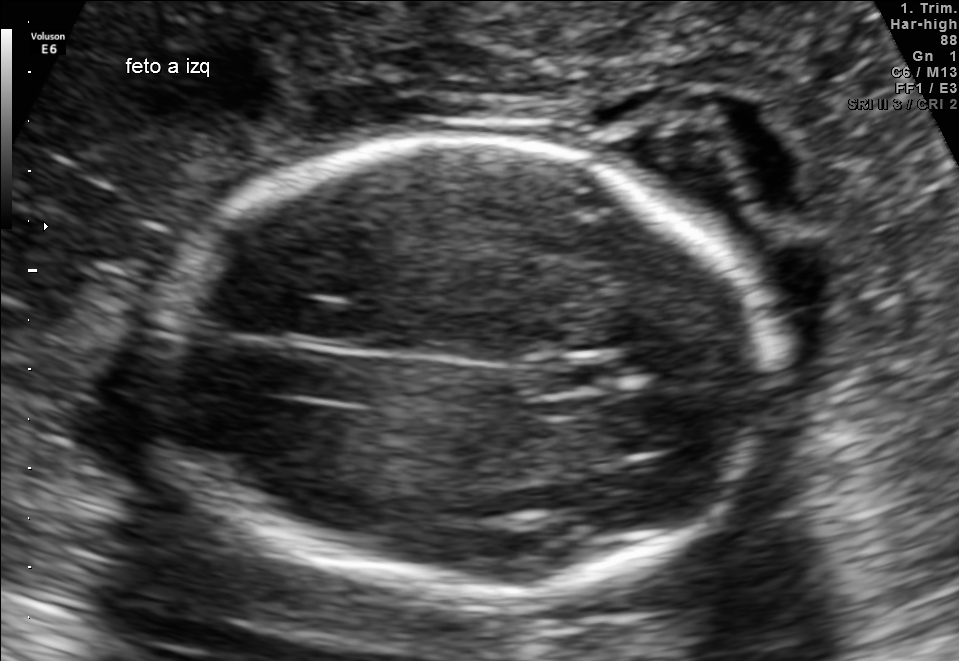
In this fetal brain, trans-thalamic plane, give bounding boxes for the head outline, cavum septum pellucidum (CSP), and lateral ventricle (LV), where visible.

Head: [151,140,776,593]
CSP: [540,355,616,394]